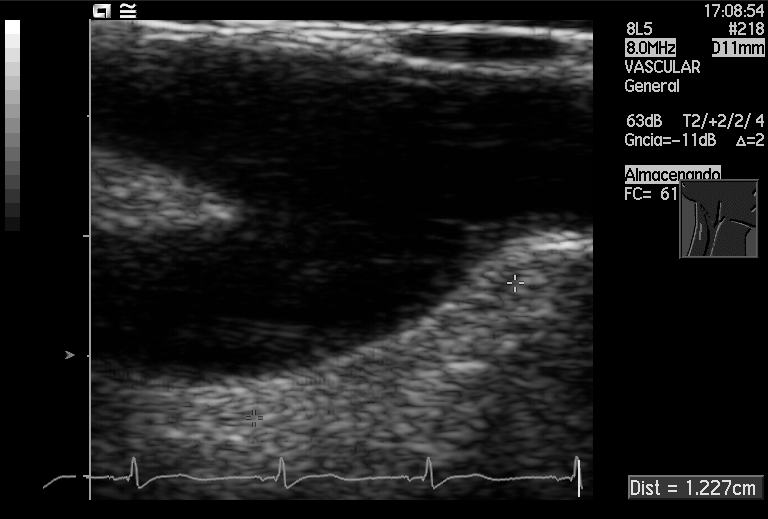
Which standard ultrasound plane is shown: fetal abdomen, fetal brain, fetal femur, fetal thorax, maternal cervix, or other? If it's fetal brain and one of the three standard brain planes (trans-thalamic, trans-cerebellum, trans-ventricular), name which.

Other